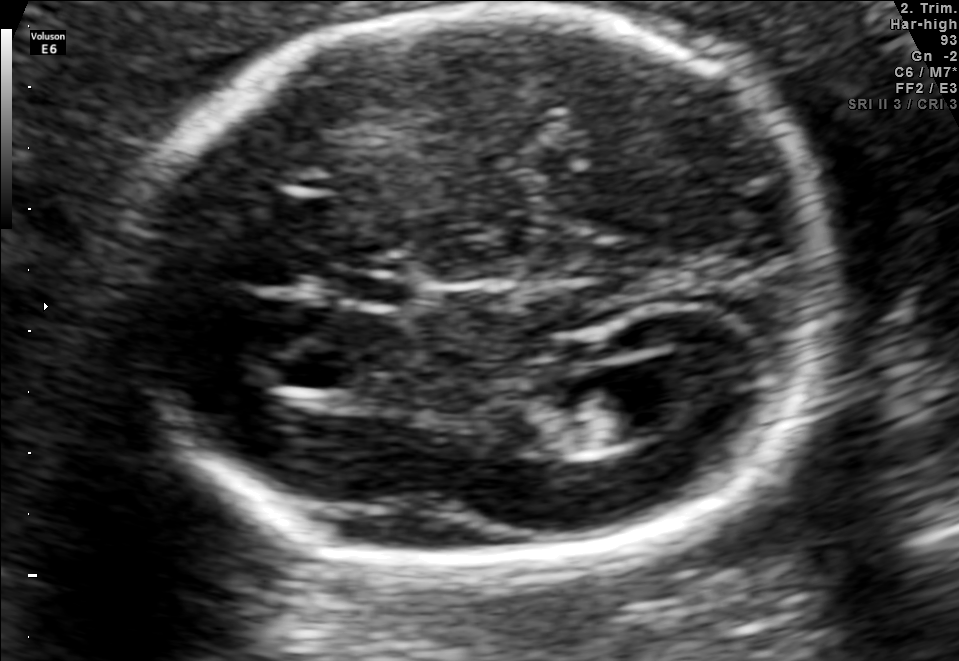
Fetal brain, trans-ventricular plane. Locate the cavum septum pellucidum.

CSP: [333,269,420,316]